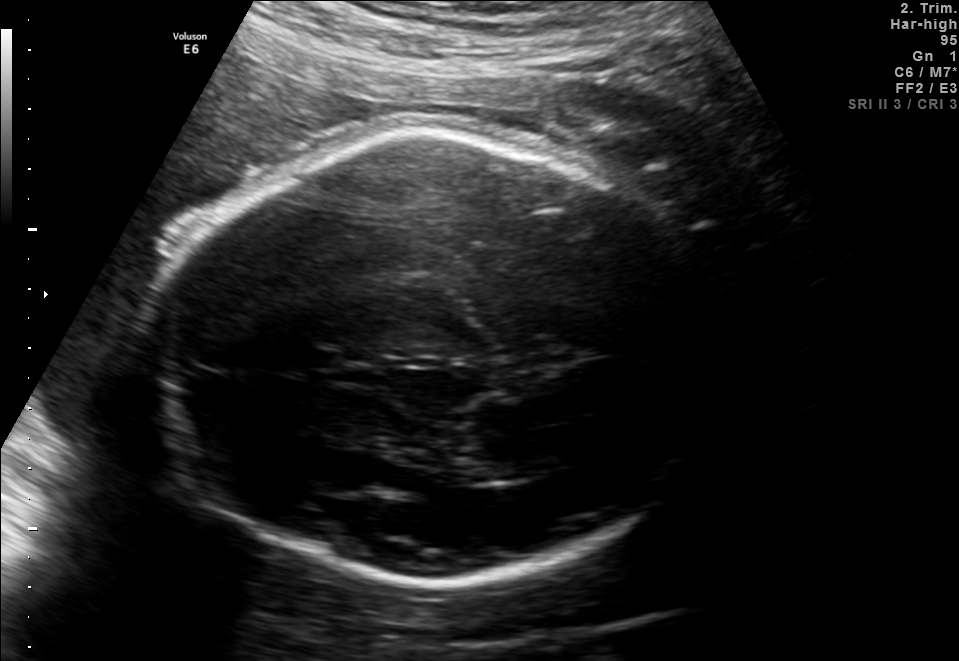
Fetal brain, trans-thalamic plane. Locate the fetal head and, if visible, the cavum septum pellucidum (CSP) and lateral ventricle (LV). Give bounding boxes as [x1,y1,x2,y2].

Head: [141,127,714,578]